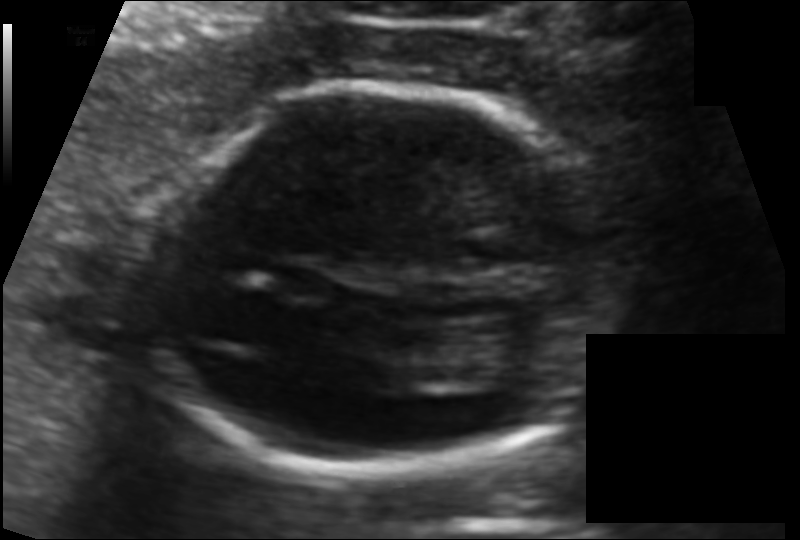
Estimate the fetal head circumference from this 2D ultrasound. Image width: 80.1 mm.

Head circumference: 142.3 mm.